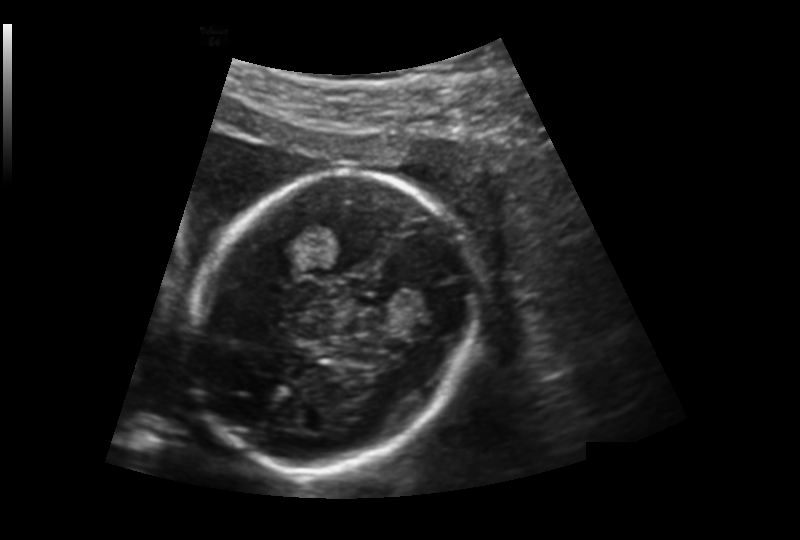
Fetal head ultrasound. Image width: 140.4 mm. Give [x1,y1,x2,y2] bounding boxes for each visible structure among: fetal head, CSP, LV.

Head: [186,171,469,467]